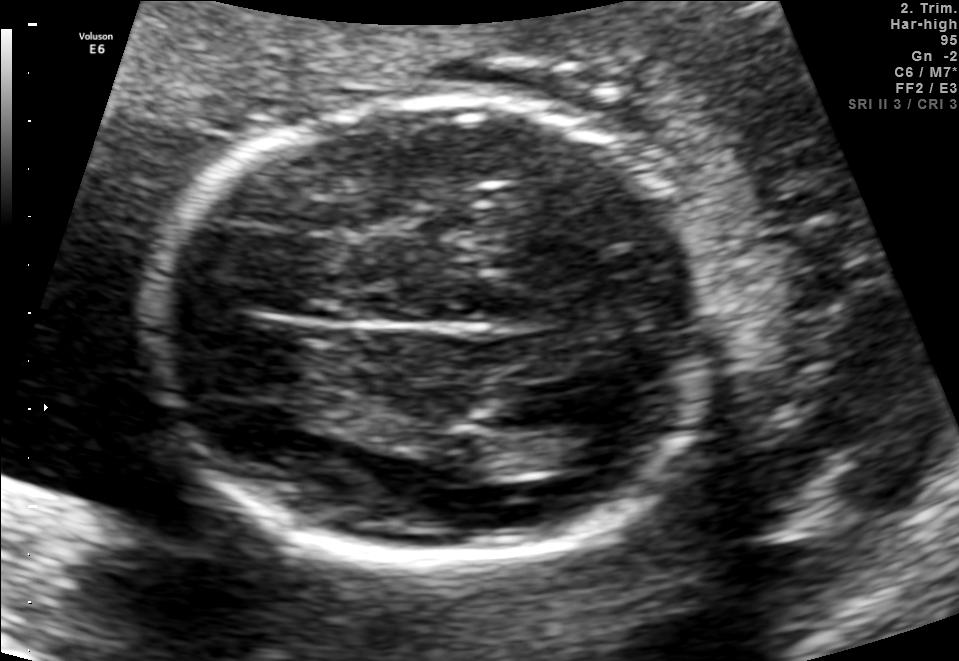
In this fetal brain, trans-thalamic plane, give bounding boxes for the head outline, cavum septum pellucidum (CSP), and lateral ventricle (LV), where visible.

Head: [152,97,711,560]
Lateral ventricle: [539,421,636,477]